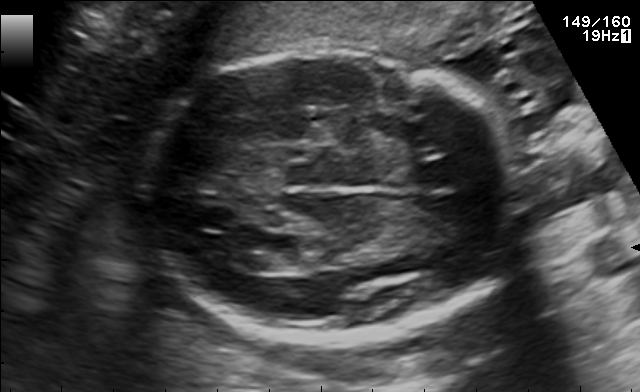
In this fetal brain, trans-ventricular plane, give the bounding box of the fetal head.

[128,42,537,350]